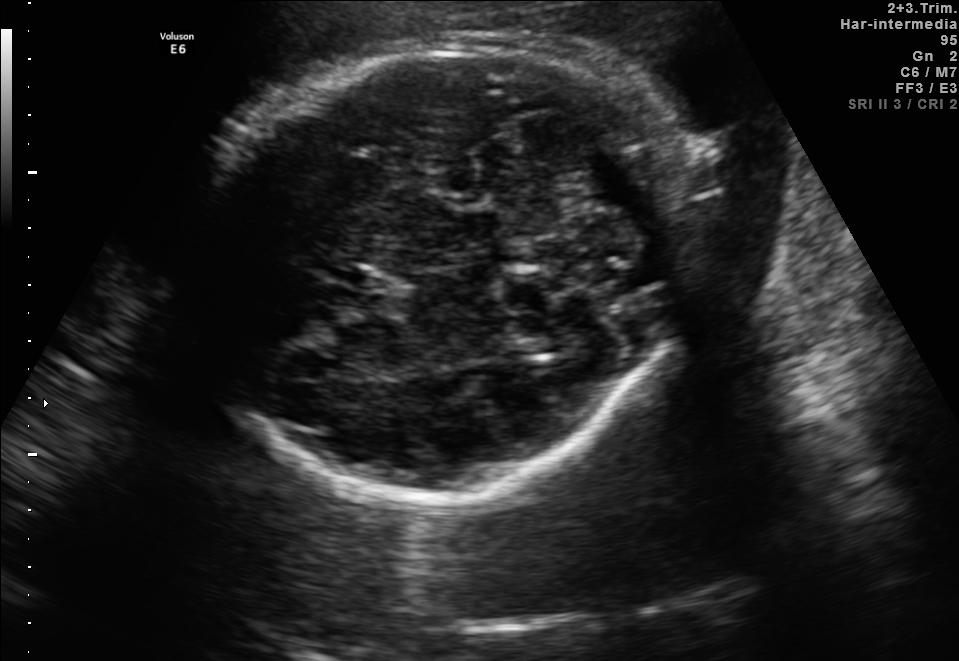
In this fetal brain, trans-cerebellum plane, give bounding boxes for the head outline, cavum septum pellucidum (CSP), and lateral ventricle (LV), where visible.

Head: [193,41,690,496]